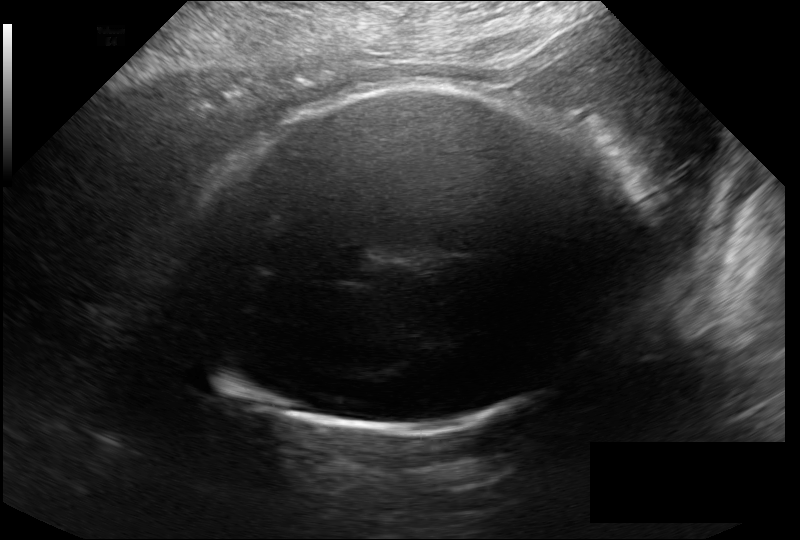
Estimate the fetal head circumference from this 2D ultrasound.

Head circumference: 315.2 mm (image width 196.8 mm).